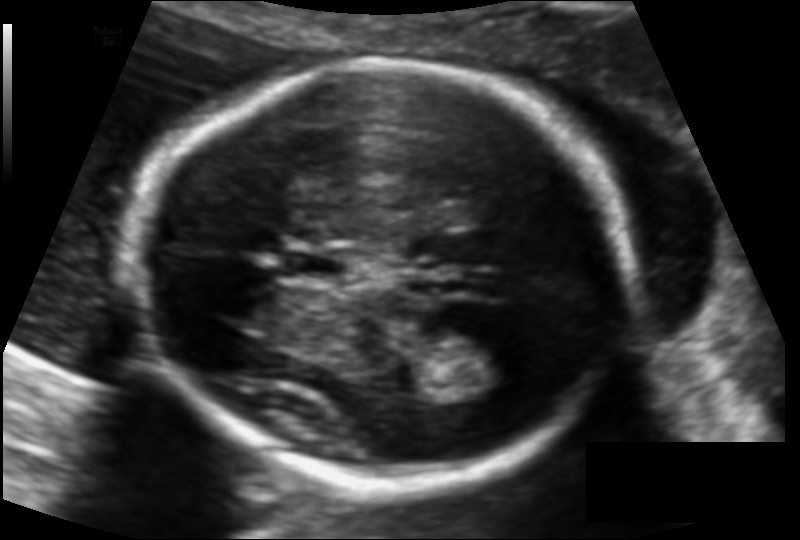
Estimate the fetal head circumference from this 2D ultrasound. Image width: 90.8 mm.

Head circumference: 171.2 mm.